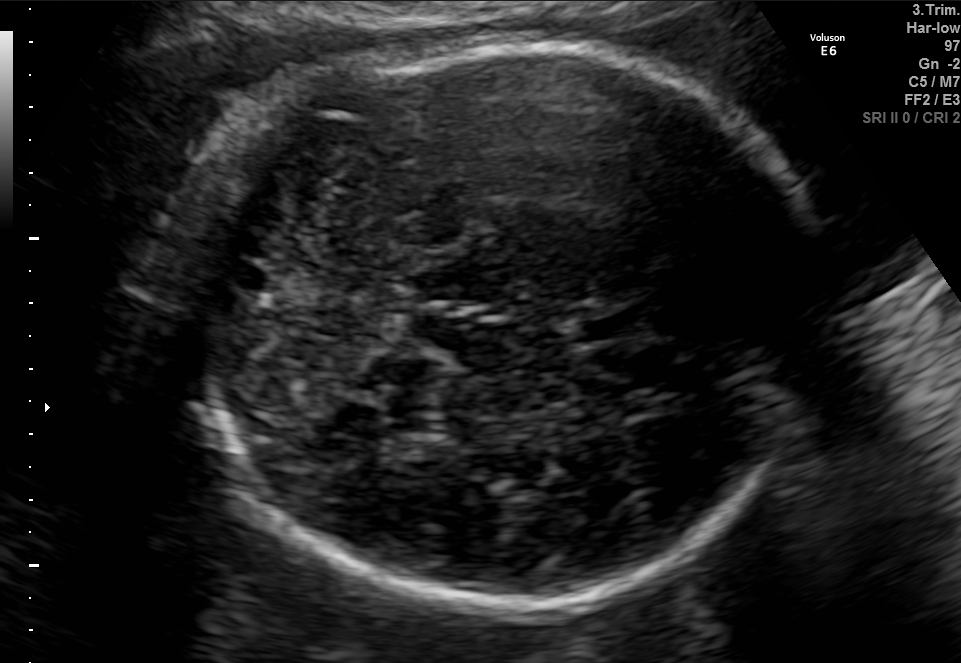
Classify this ultrasound image as one of these — fetal abdomen, fetal brain, fetal femur, fetal thorax, maternal cervix, or other. If it's fetal brain and one of the three standard brain planes (trans-thalamic, trans-cerebellum, trans-ventricular), name which.

Fetal brain (trans-cerebellum plane)